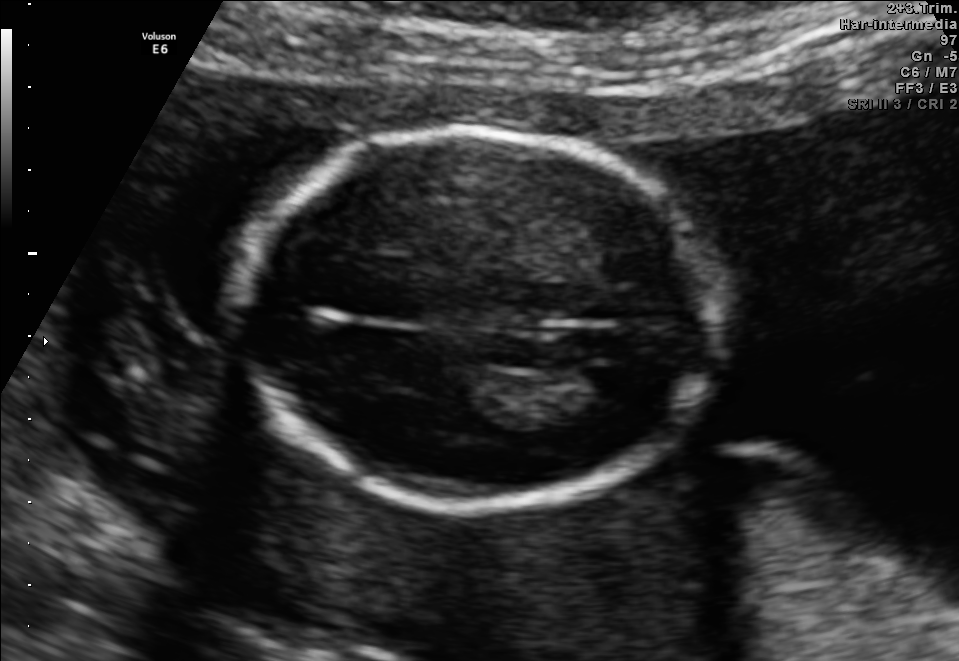
Fetal brain, trans-ventricular plane. Locate the fetal head.

Head: [226,122,737,515]